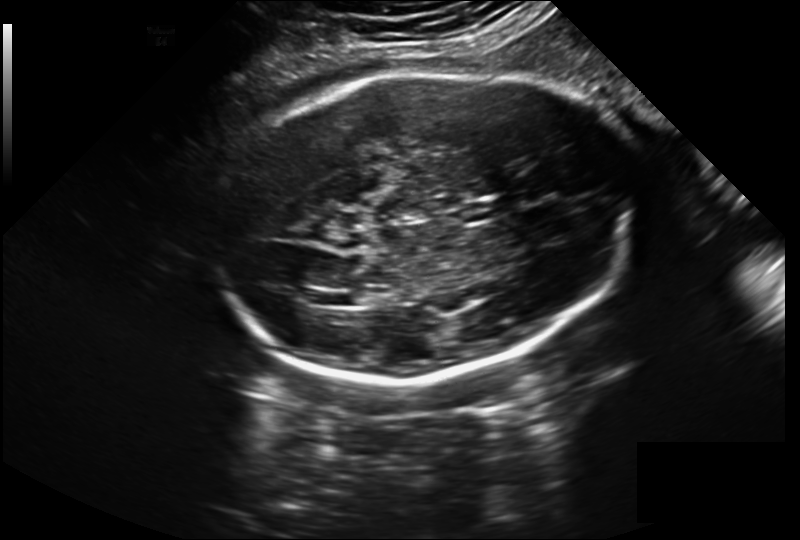
Fetal head ultrasound. Image width: 194.5 mm. Locate the lateral ventricle.

Lateral ventricle: [337,292,369,305]